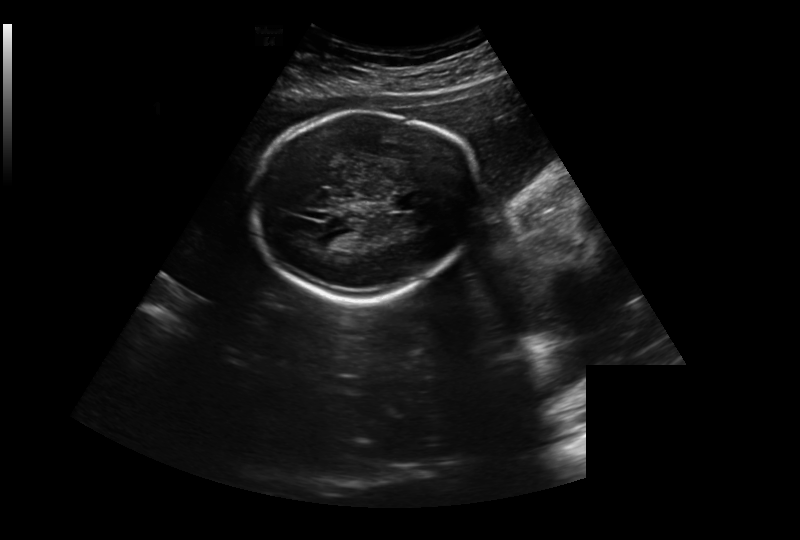
In this fetal head ultrasound, give the bounding box of the lateral ventricle. Image width: 260.8 mm.

[316,231,354,249]